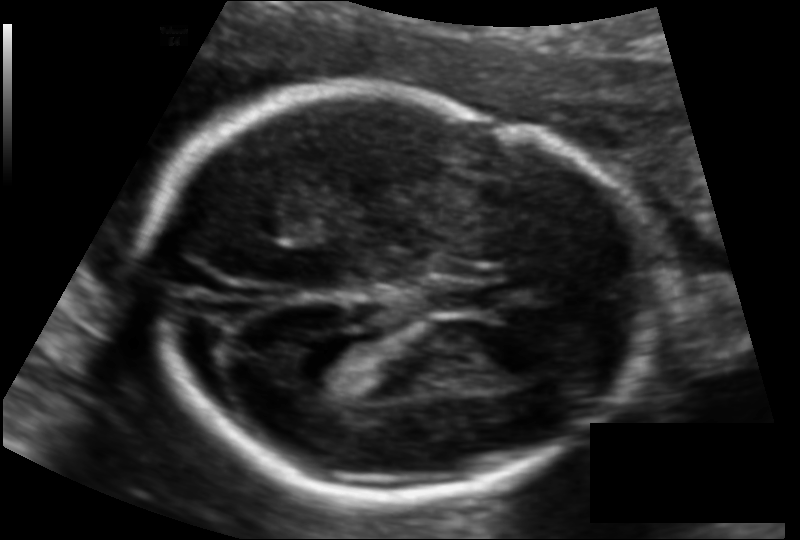
Fetal head ultrasound. Image width: 93.9 mm. Where is the cavum septum pellucidum?

CSP bounding box: [429,278,500,315]